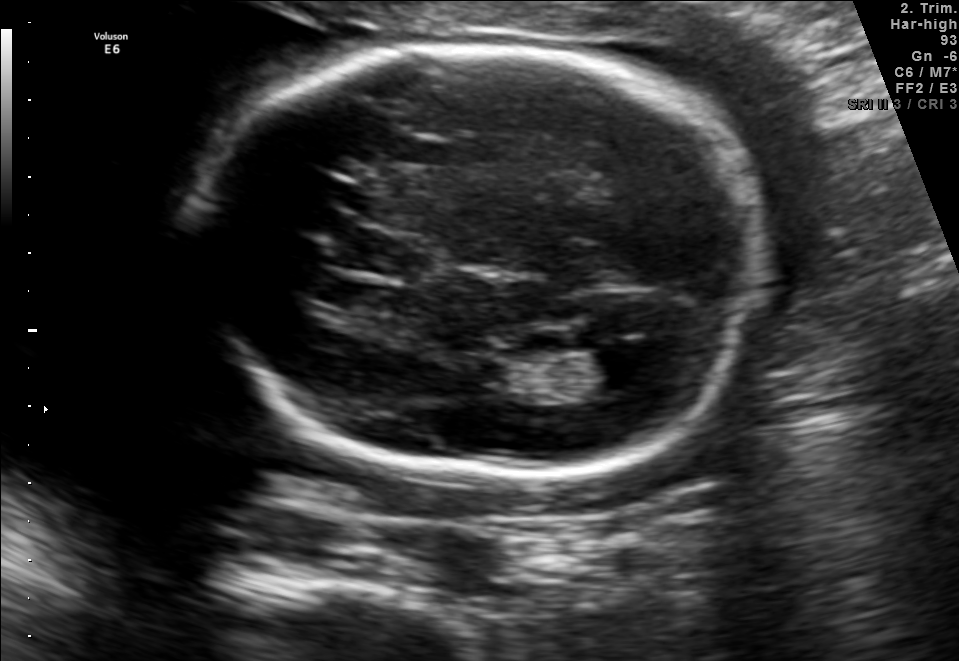
Fetal brain, trans-ventricular plane. Locate the fetal head.

Head: [184,34,781,487]